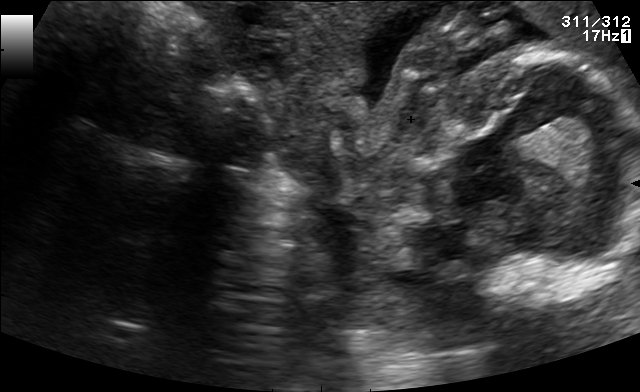
Which standard ultrasound plane is shown: fetal abdomen, fetal brain, fetal femur, fetal thorax, maternal cervix, or other? If it's fetal brain and one of the three standard brain planes (trans-thalamic, trans-cerebellum, trans-ventricular), name which.

Other